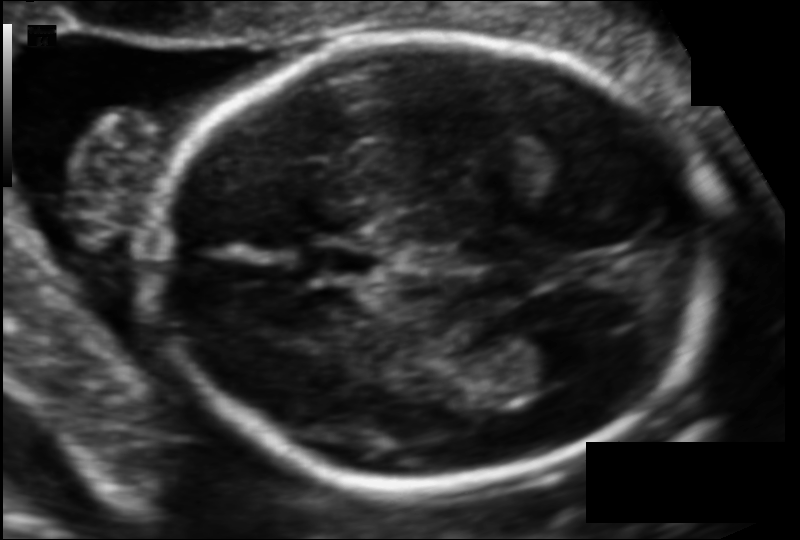
In this fetal head ultrasound, give bounding boxes for the head outline, cavum septum pellucidum (CSP), and lateral ventricle (LV), where visible. Image width: 81.4 mm.

Head: [153,34,714,488]
CSP: [310,245,384,279]
Lateral ventricle: [506,309,613,395]